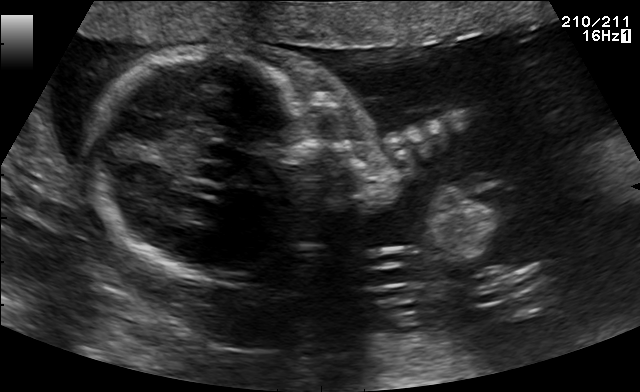
Which standard ultrasound plane is shown: fetal abdomen, fetal brain, fetal femur, fetal thorax, maternal cervix, or other? If it's fetal brain and one of the three standard brain planes (trans-thalamic, trans-cerebellum, trans-ventricular), name which.

Other